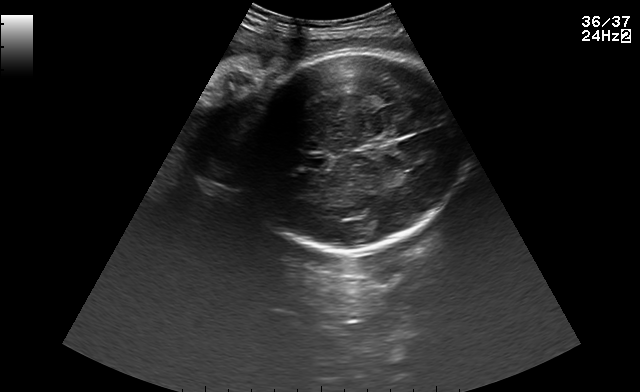
In this fetal brain, trans-thalamic plane, give bounding boxes for the head outline, cavum septum pellucidum (CSP), and lateral ventricle (LV), where visible.

Head: [244,52,462,255]
CSP: [306,155,328,168]